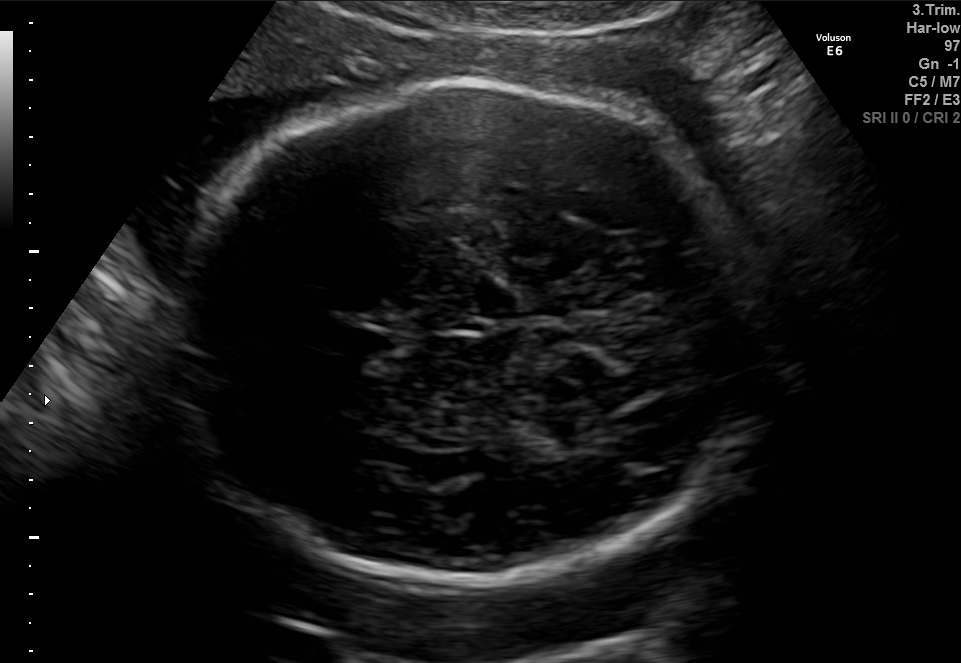
Fetal brain, trans-thalamic plane. Locate the cavum septum pellucidum.

CSP: [347,328,395,357]